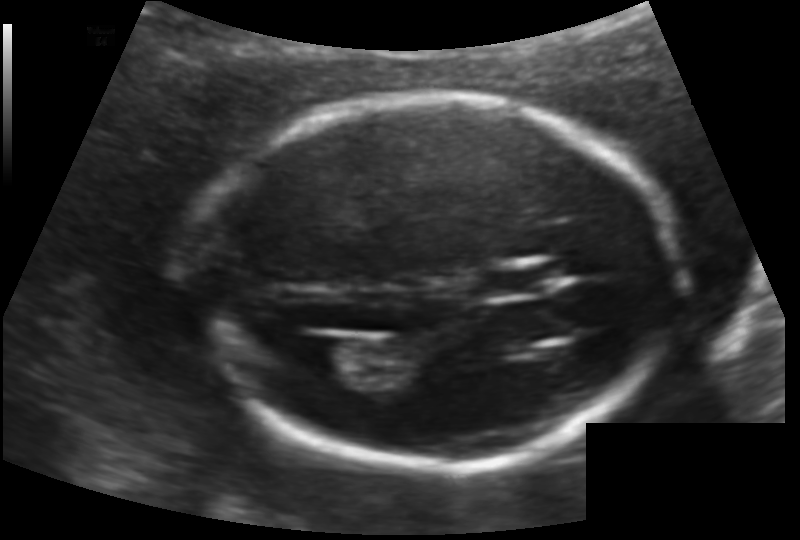
Fetal head ultrasound. Image width: 99.5 mm. Where is the fetal head?

Head bounding box: [193,96,666,469]